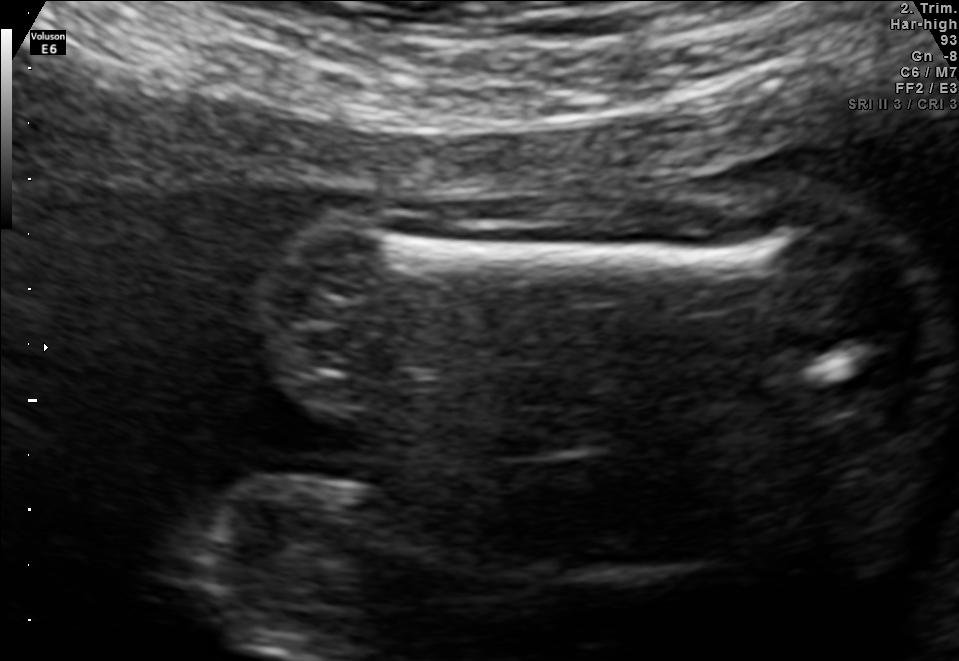
Which standard ultrasound plane is shown: fetal abdomen, fetal brain, fetal femur, fetal thorax, maternal cervix, or other? If it's fetal brain and one of the three standard brain planes (trans-thalamic, trans-cerebellum, trans-ventricular), name which.

Fetal femur